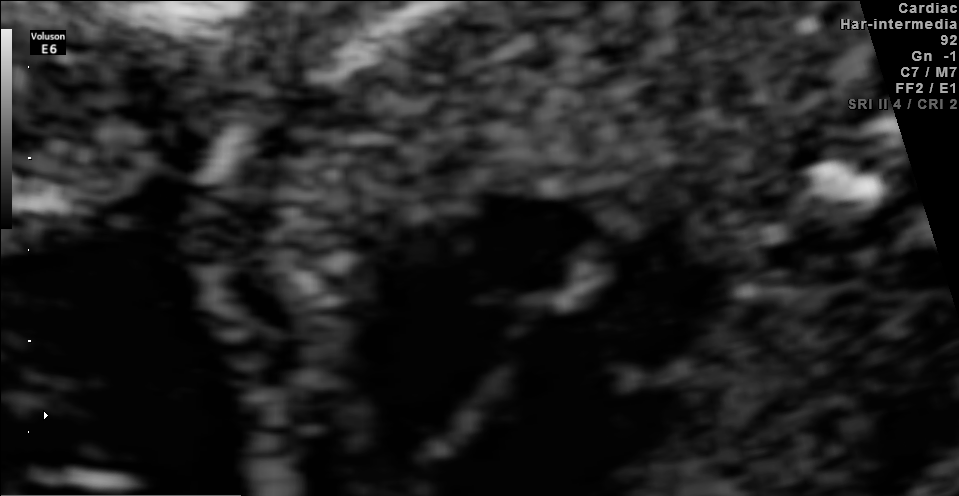
Classify this ultrasound image as one of these — fetal abdomen, fetal brain, fetal femur, fetal thorax, maternal cervix, or other. If it's fetal brain and one of the three standard brain planes (trans-thalamic, trans-cerebellum, trans-ventricular), name which.

Fetal thorax